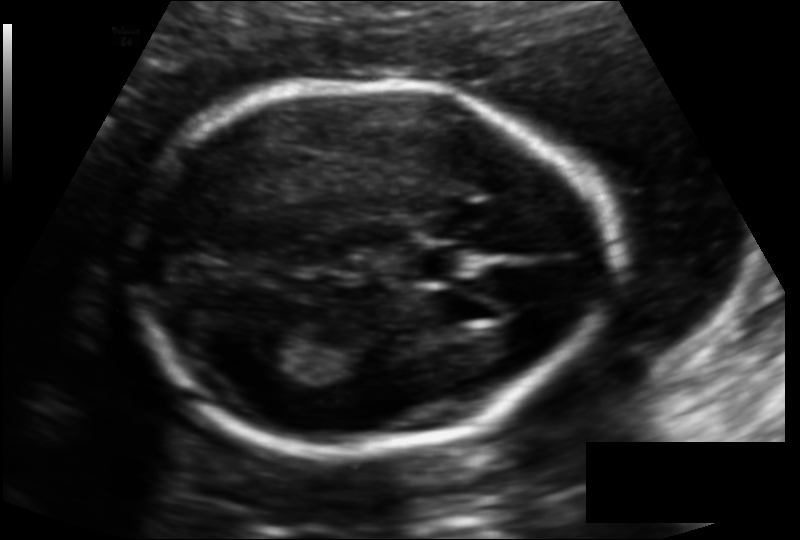
Measure the fetal head circumference shown in this ultrasound image. Image width: 96.8 mm.

Head circumference: 171.3 mm.